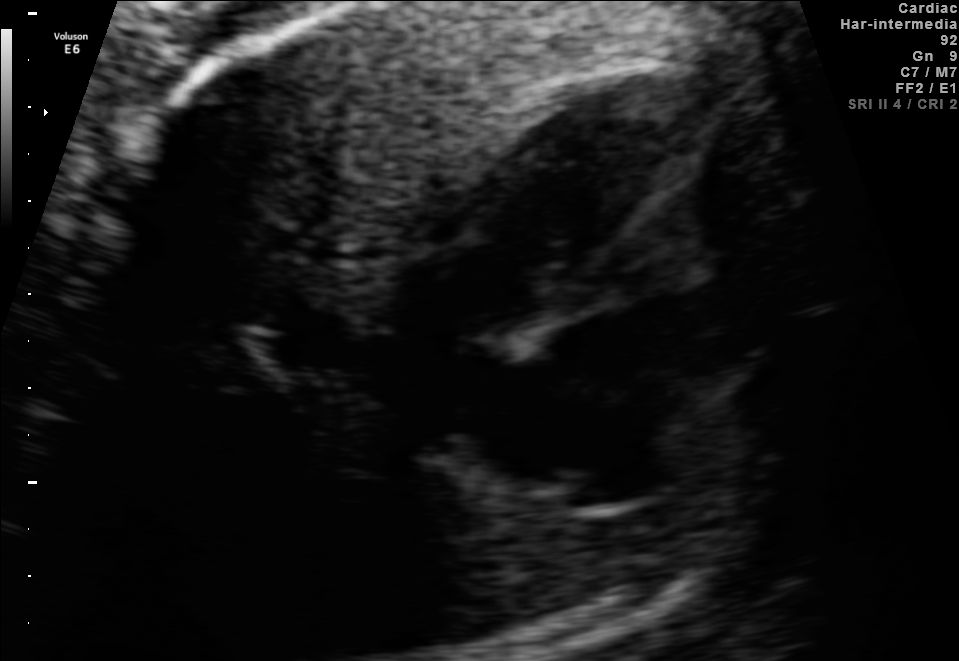
Identify the standard plane in this ultrasound image: fetal abdomen, fetal brain, fetal femur, fetal thorax, maternal cervix, or other. If it's fetal brain and one of the three standard brain planes (trans-thalamic, trans-cerebellum, trans-ventricular), name which.

Fetal thorax